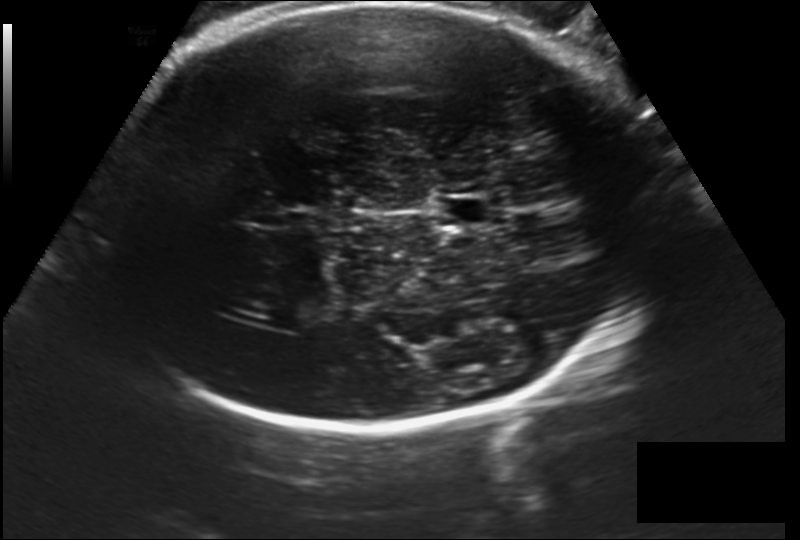
In this fetal head ultrasound, give the bounding box of the fetal head. Image width: 162.0 mm.

[106,2,661,428]